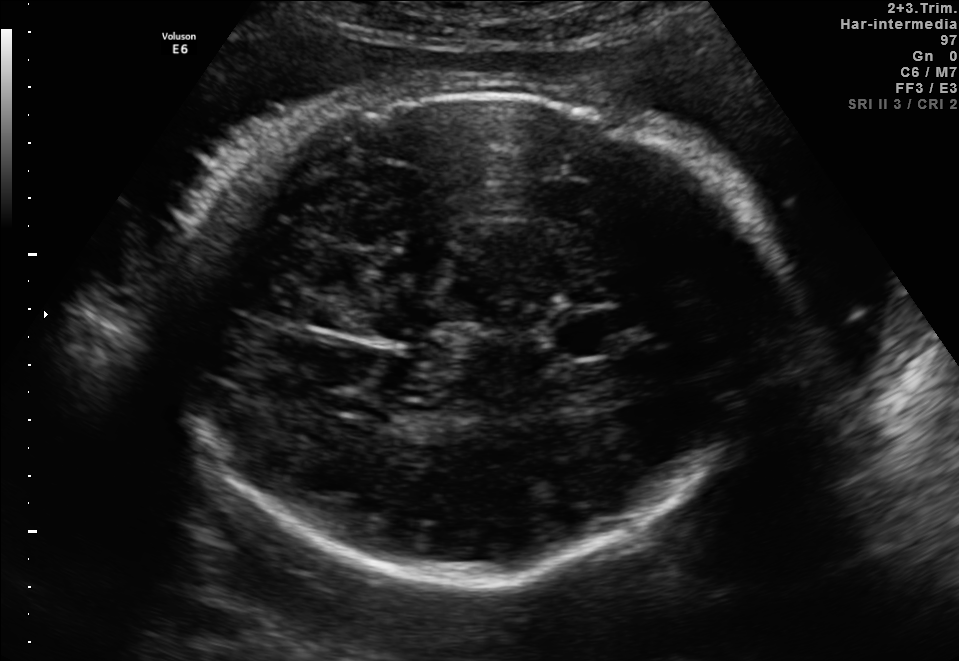
Fetal brain, trans-thalamic plane. Locate the fetal head and, if visible, the cavum septum pellucidum (CSP) and lateral ventricle (LV). Give bounding boxes as [x1,y1,x2,y2].

Head: [157,90,776,583]
CSP: [554,303,628,359]
Lateral ventricle: [314,385,387,425]